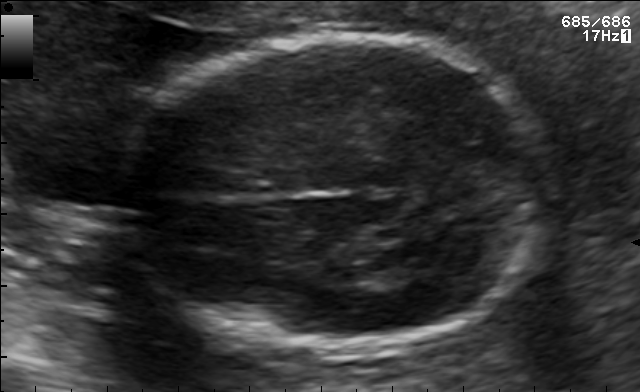
Fetal brain, trans-thalamic plane. Where is the fetal head?

Head bounding box: [123,35,547,355]